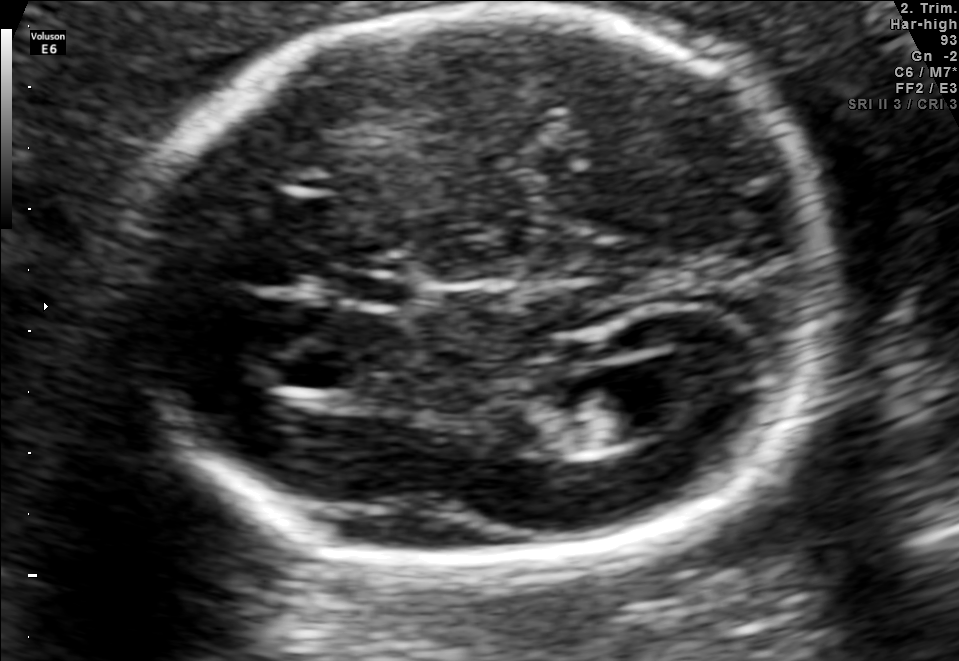
Fetal brain, trans-ventricular plane. Where is the lateral ventricle?

Lateral ventricle bounding box: [570,359,704,453]